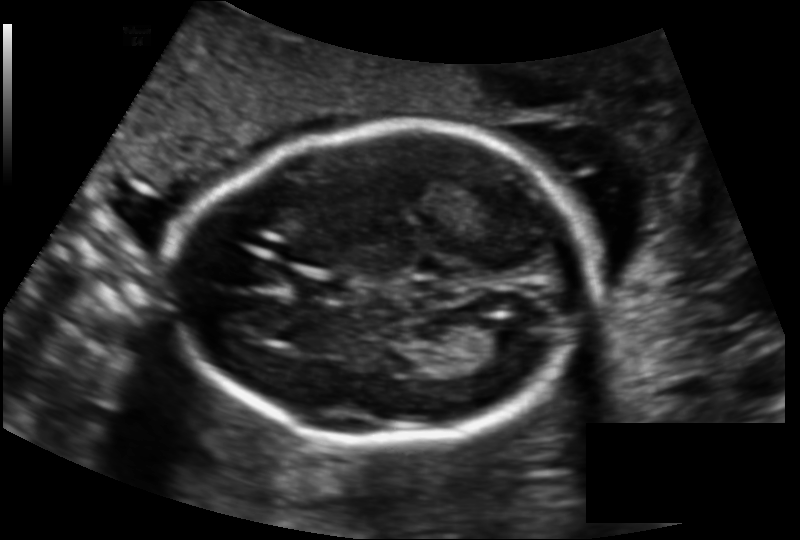
In this fetal head ultrasound, give the bounding box of the cavum septum pellucidum. Image width: 109.7 mm.

[297,272,351,303]